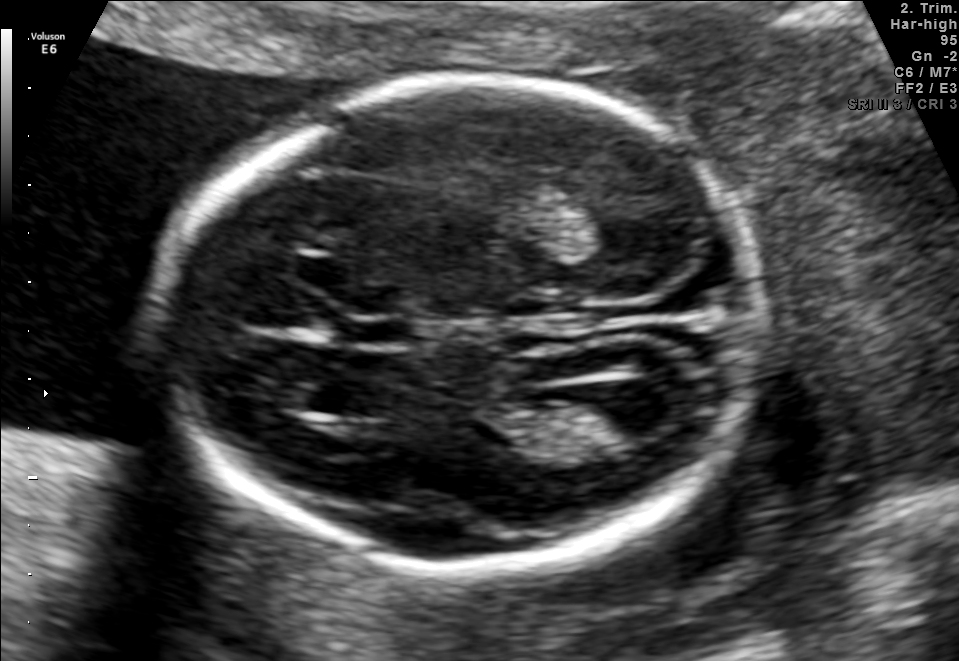
Fetal brain, trans-ventricular plane. Where is the lateral ventricle?

Lateral ventricle bounding box: [578,368,686,454]